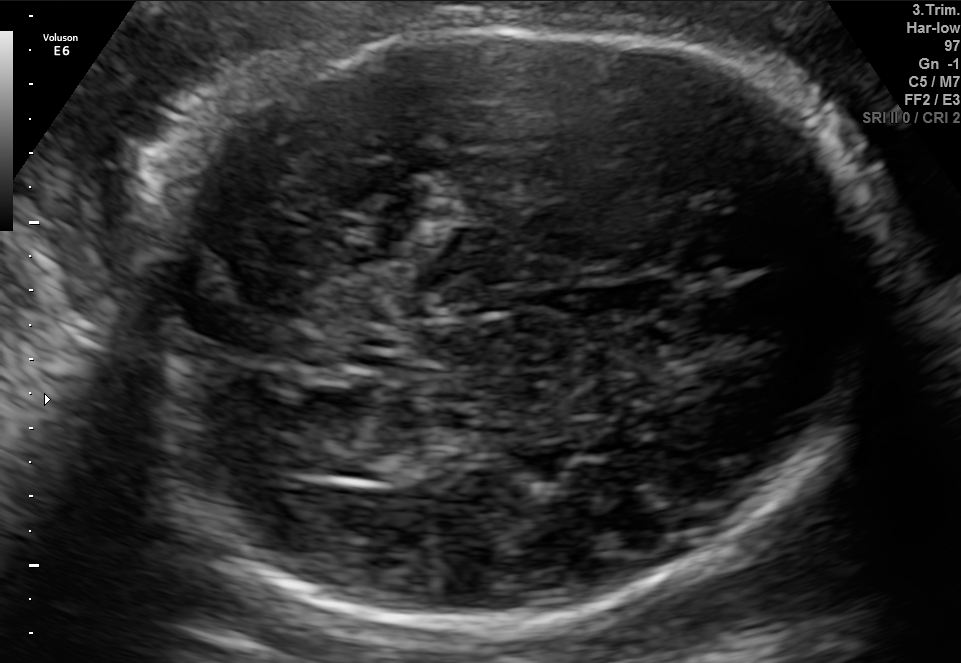
Fetal brain, trans-thalamic plane. Locate the lateral ventricle.

Lateral ventricle: [305,428,416,486]